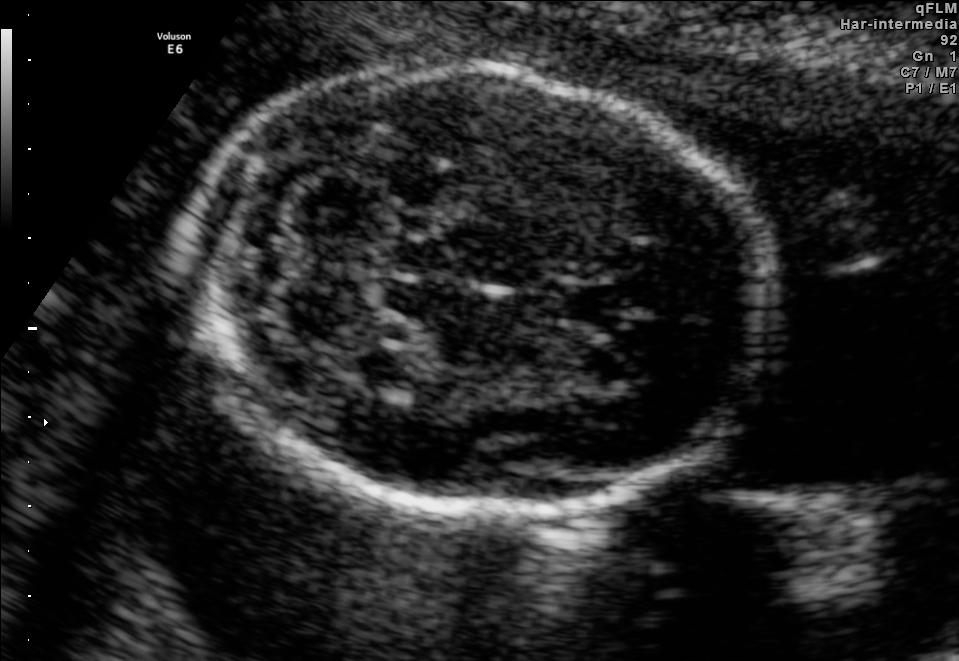
In this fetal brain, trans-cerebellum plane, give the bounding box of the cavum septum pellucidum.

[544,279,621,329]